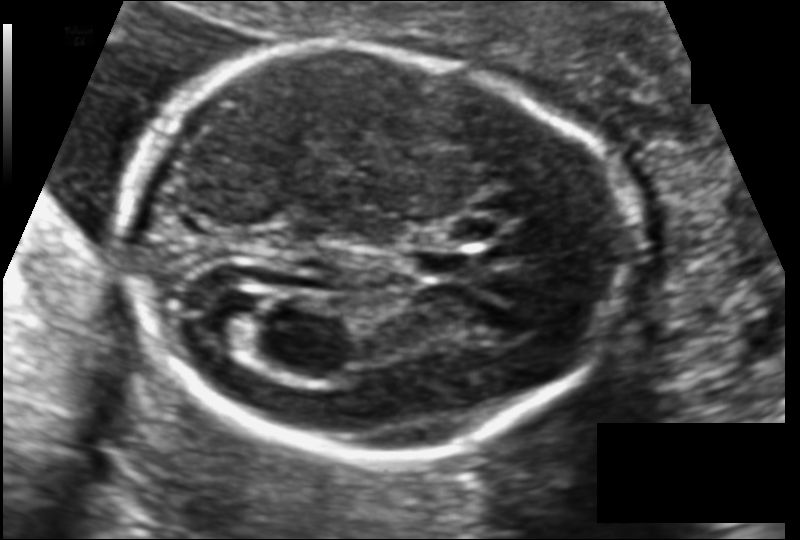
Fetal head ultrasound. Image width: 93.1 mm. Locate the lateral ventricle.

Lateral ventricle: [189,282,271,356]